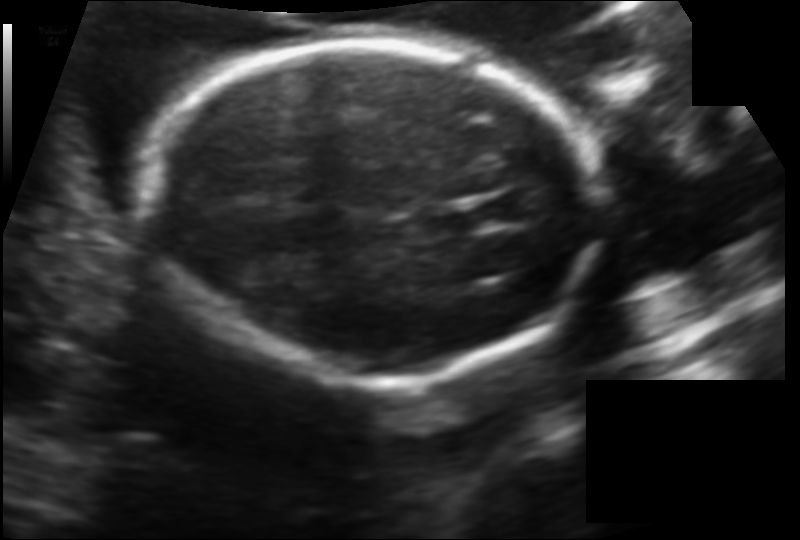
Measure the fetal head circumference shown in this ultrasound image. Image width: 108.5 mm.

Head circumference: 176.6 mm.